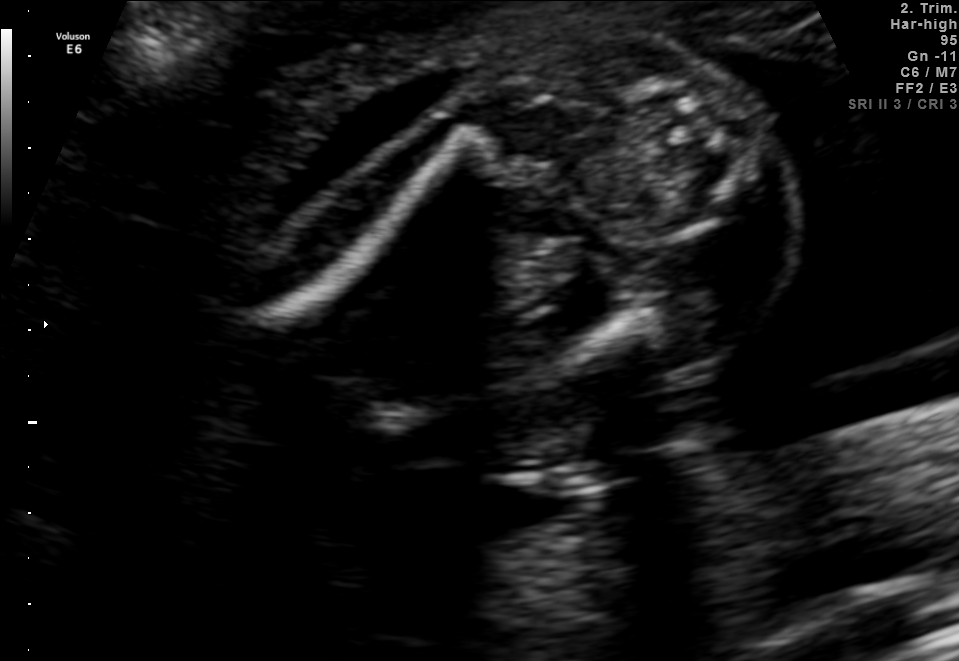
Which standard ultrasound plane is shown: fetal abdomen, fetal brain, fetal femur, fetal thorax, maternal cervix, or other? If it's fetal brain and one of the three standard brain planes (trans-thalamic, trans-cerebellum, trans-ventricular), name which.

Fetal femur